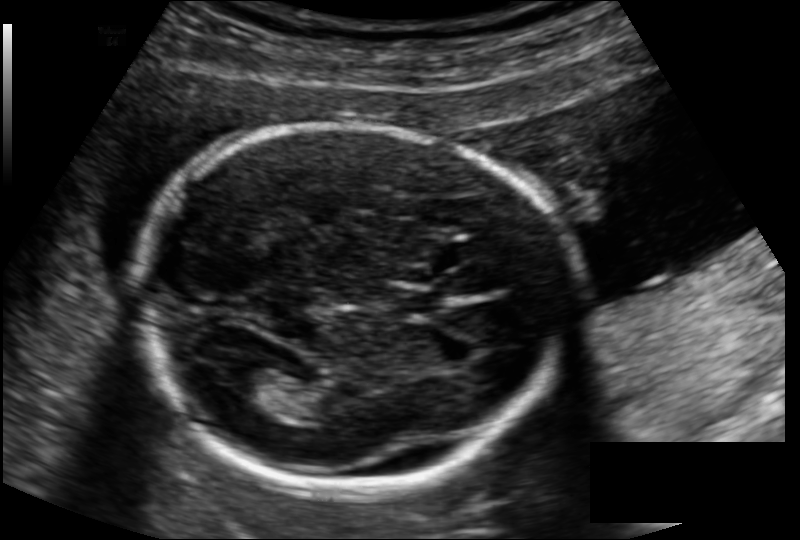
Fetal head ultrasound. Image width: 107.6 mm. Locate the fetal head.

Head: [141,122,562,492]